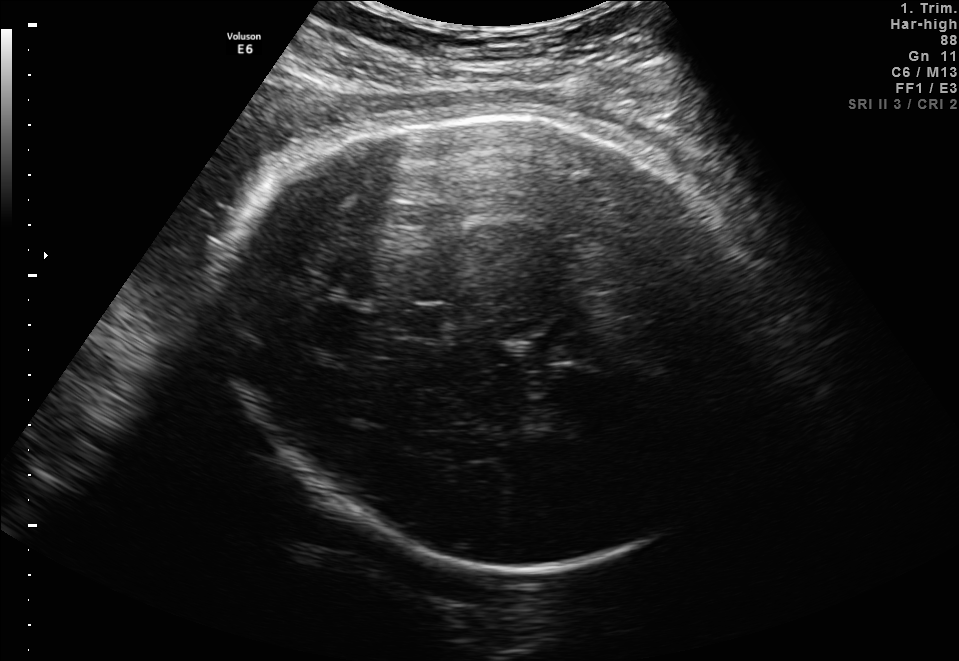
In this fetal brain, trans-thalamic plane, give bounding boxes for the head outline, cavum septum pellucidum (CSP), and lateral ventricle (LV), where visible.

Head: [214,104,777,565]
CSP: [401,305,459,340]